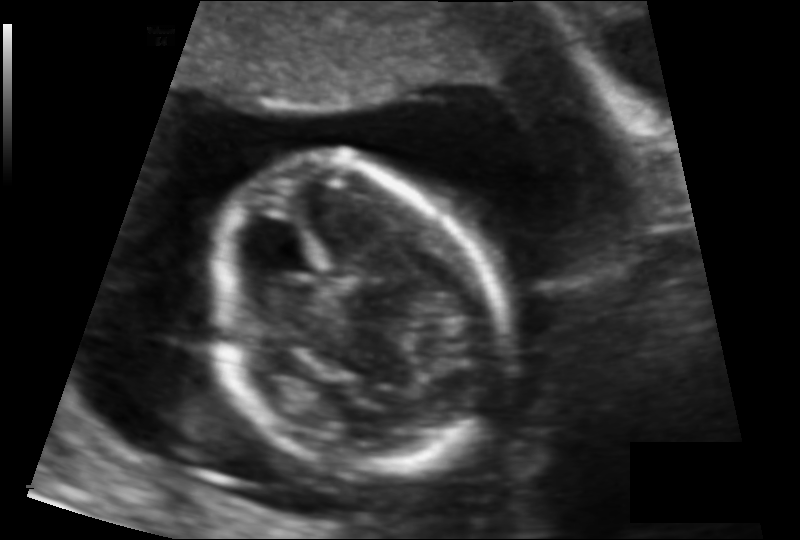
Measure the fetal head circumference shown in this ultrasound image. Image width: 82.6 mm.

Head circumference: 100.1 mm.